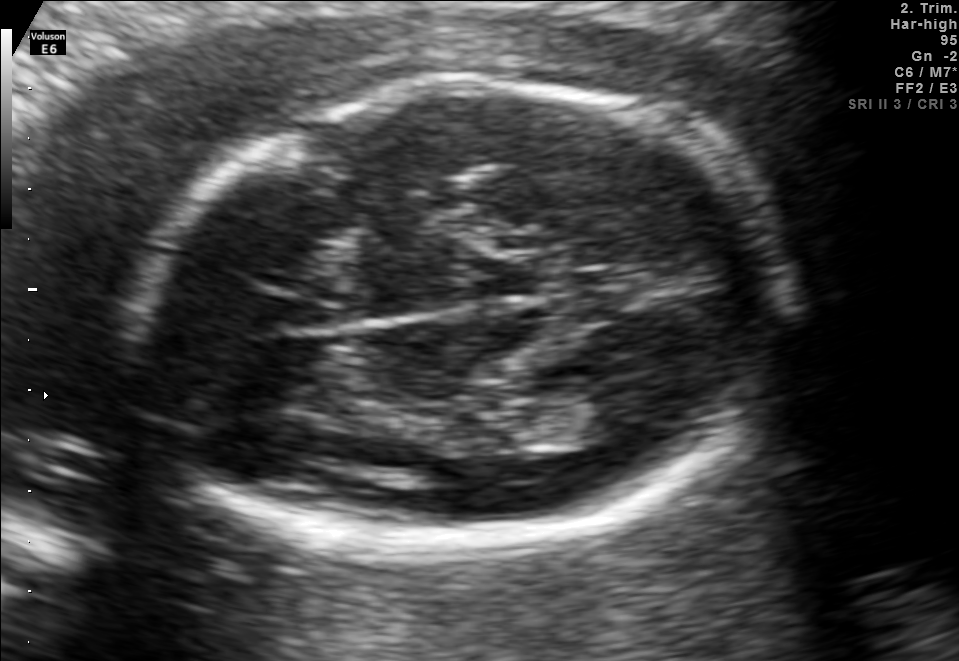
Fetal brain, trans-thalamic plane. Where is the fetal head?

Head bounding box: [133,81,790,548]